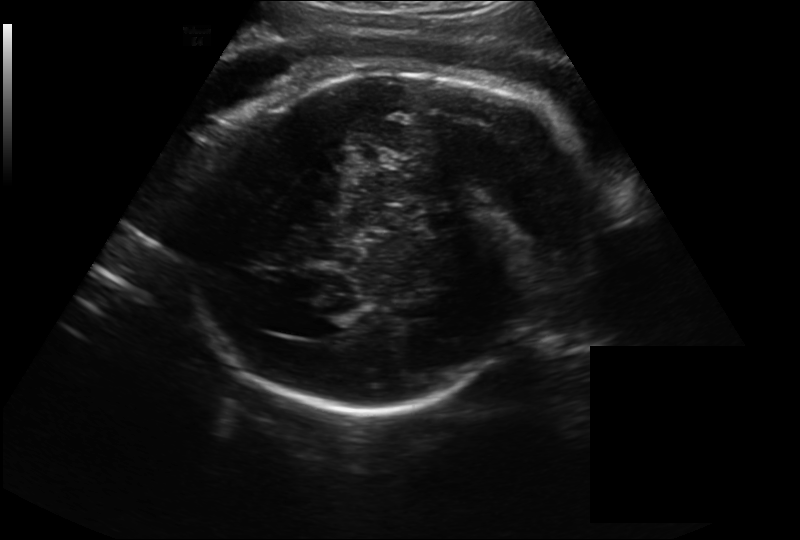
Fetal head ultrasound. Image width: 209.3 mm. Locate the lateral ventricle.

Lateral ventricle: [300,314,346,339]